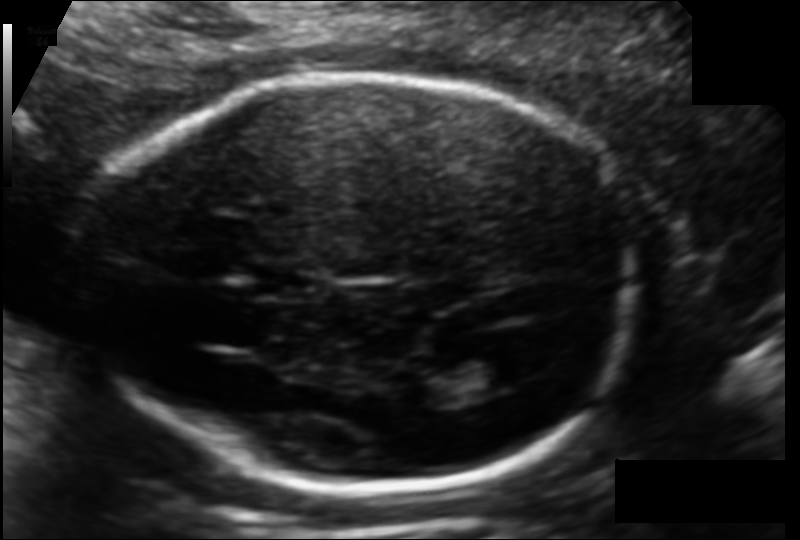
In this fetal head ultrasound, give the bounding box of the fetal head. Image width: 90.5 mm.

[88,78,632,490]